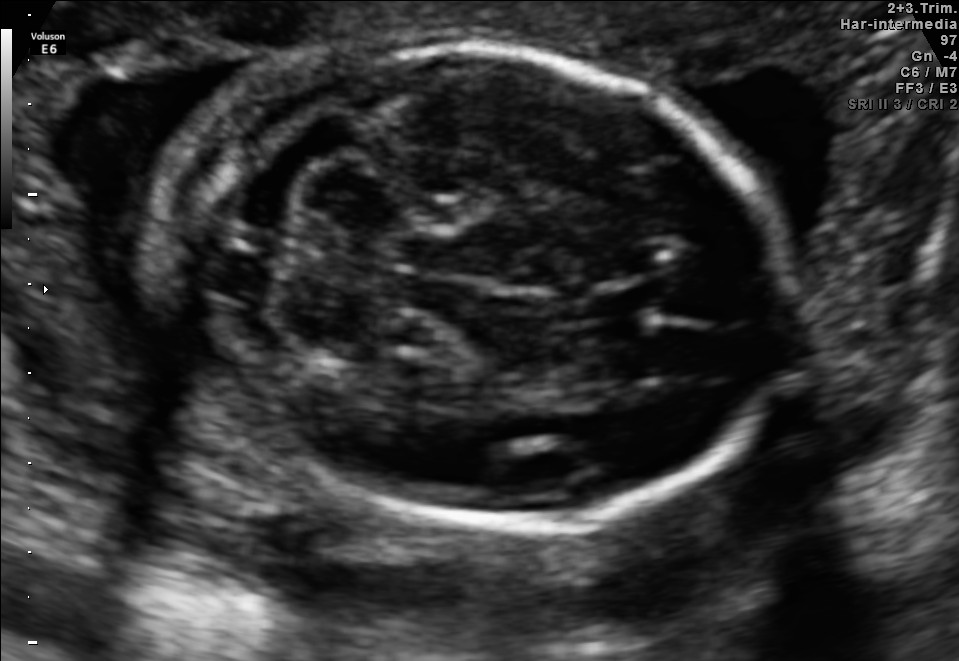
In this fetal brain, trans-cerebellum plane, give bounding boxes for the head outline, cavum septum pellucidum (CSP), and lateral ventricle (LV), where visible.

Head: [147,43,790,526]